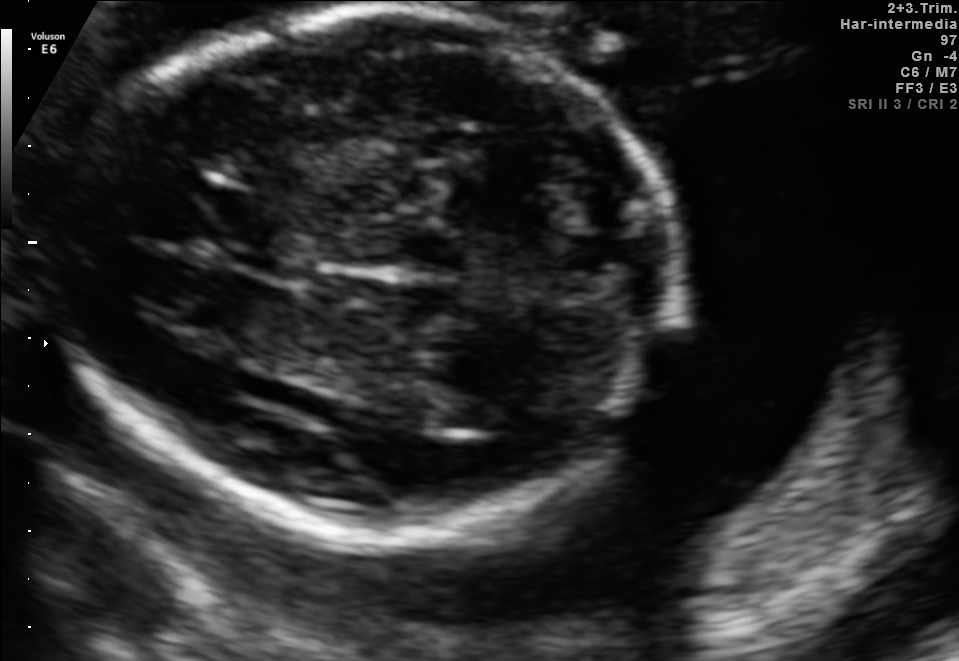
Which standard ultrasound plane is shown: fetal abdomen, fetal brain, fetal femur, fetal thorax, maternal cervix, or other? If it's fetal brain and one of the three standard brain planes (trans-thalamic, trans-cerebellum, trans-ventricular), name which.

Fetal brain (trans-thalamic plane)